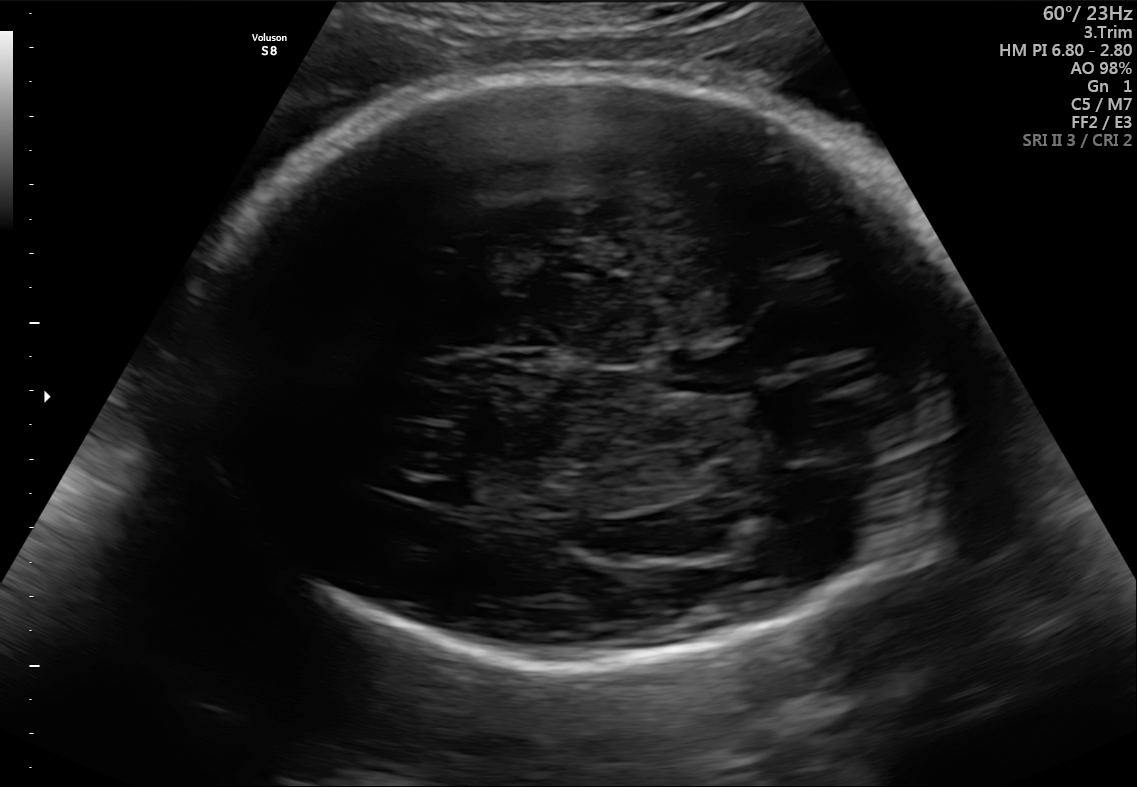
Fetal brain, trans-thalamic plane. Where is the lateral ventricle?

Lateral ventricle bounding box: [427,479,484,505]